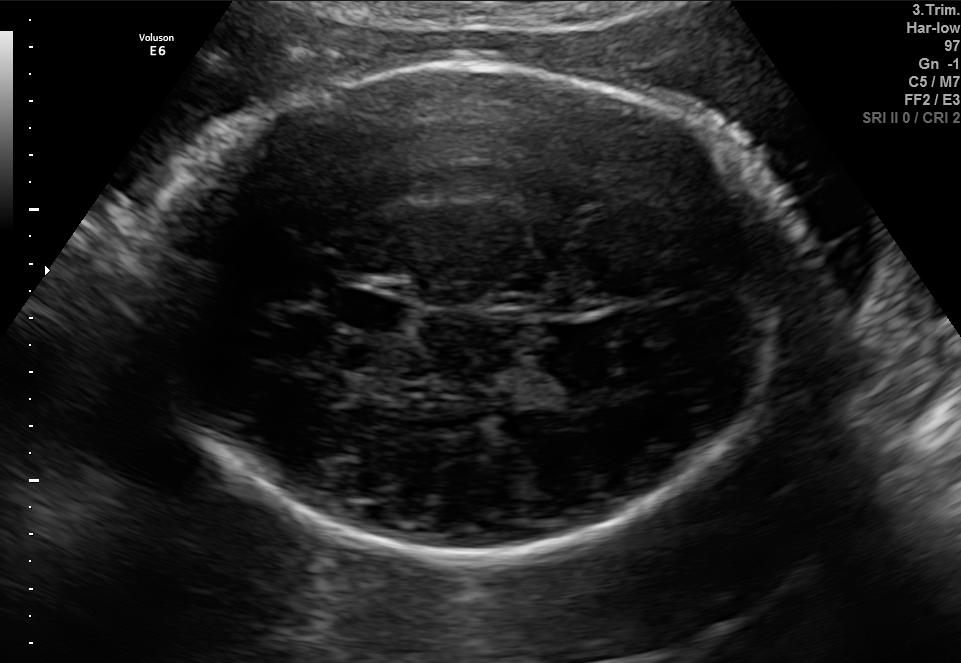
Classify this ultrasound image as one of these — fetal abdomen, fetal brain, fetal femur, fetal thorax, maternal cervix, or other. If it's fetal brain and one of the three standard brain planes (trans-thalamic, trans-cerebellum, trans-ventricular), name which.

Fetal brain (trans-thalamic plane)